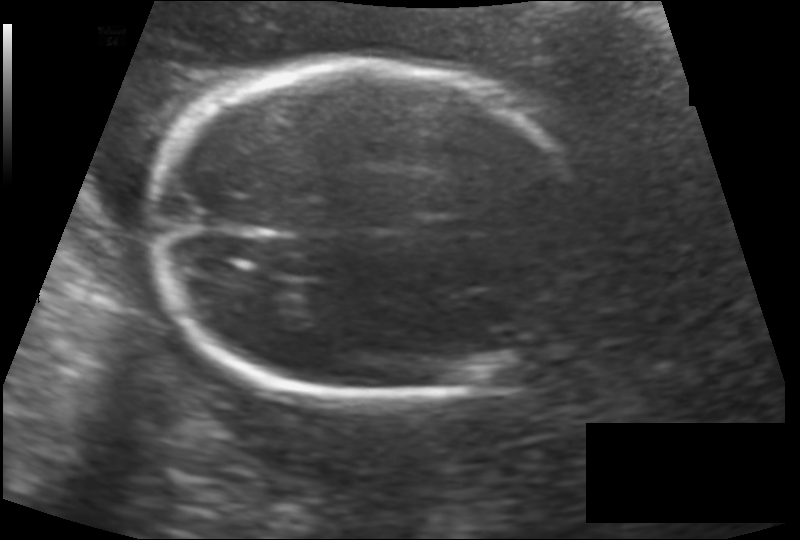
Measure the fetal head circumference shown in this ultrasound image. Image width: 117.4 mm.

Head circumference: 182.5 mm.